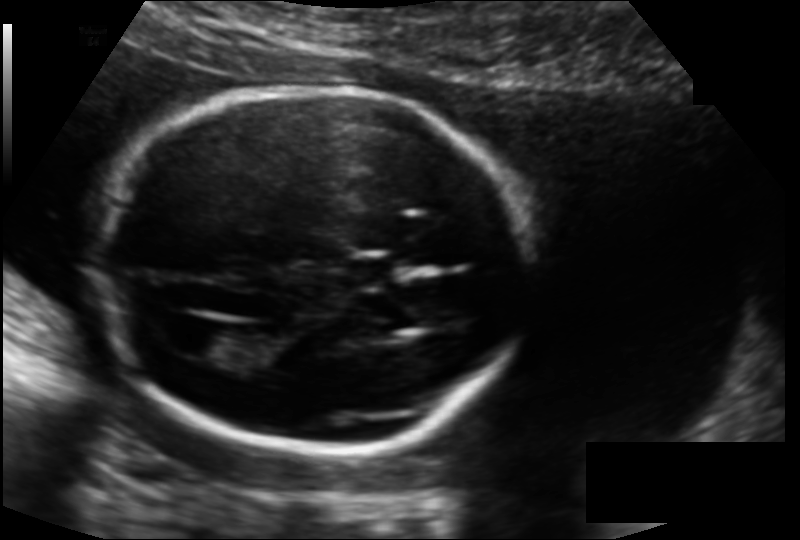
In this fetal head ultrasound, give the bounding box of the fetal head. Image width: 107.7 mm.

[93,86,526,451]